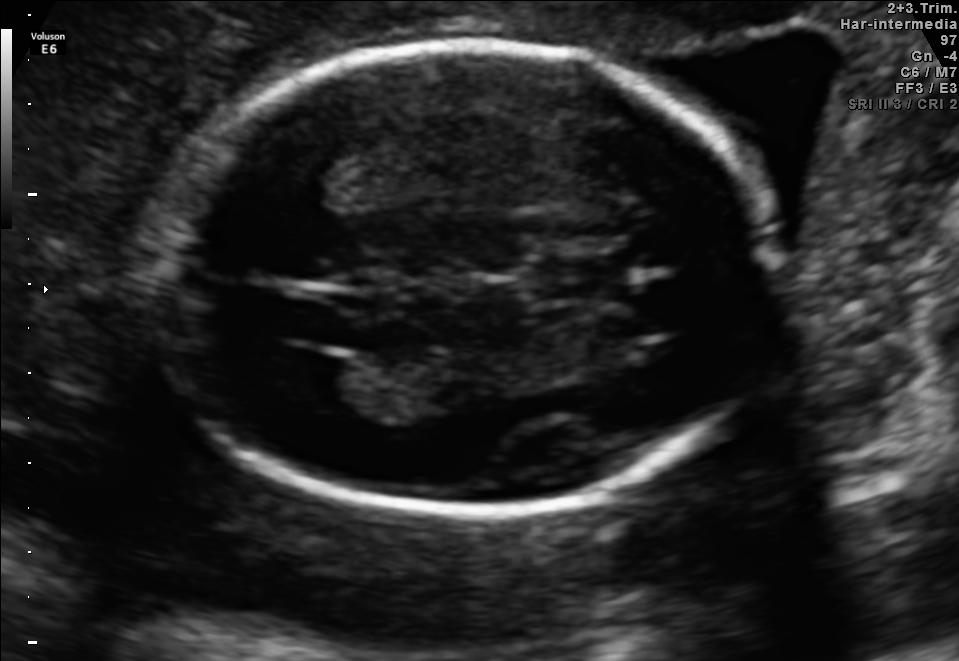
Fetal brain, trans-ventricular plane. Where is the fetal head?

Head bounding box: [144,37,797,520]